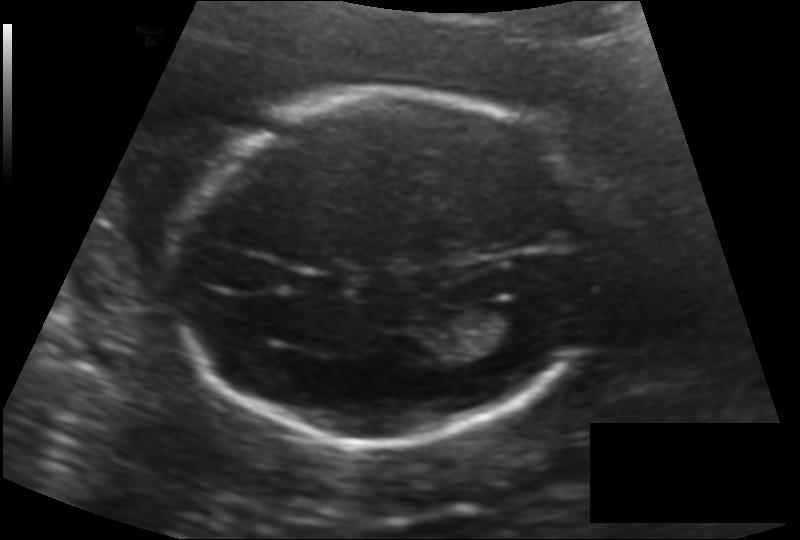
Estimate the fetal head circumference from this 2D ultrasound.

Head circumference: 176.6 mm (image width 112.2 mm).